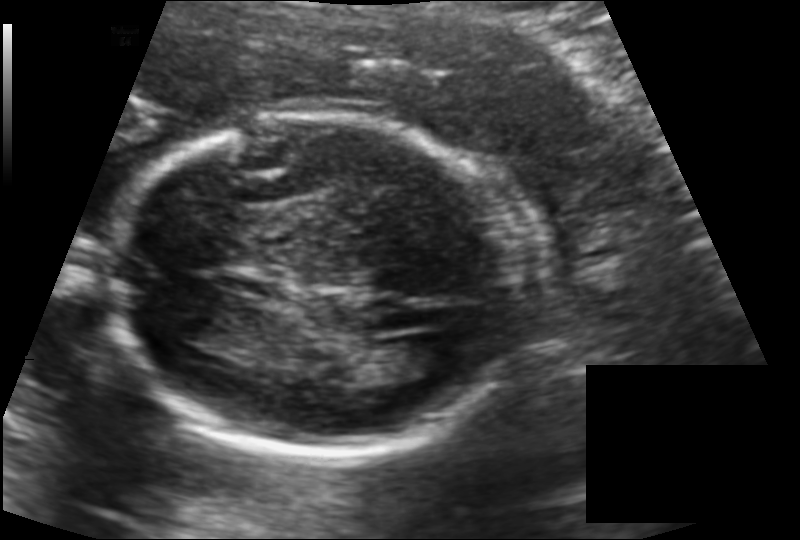
What is the fetal head circumference? Image width is 113.5 mm.

172.3 mm